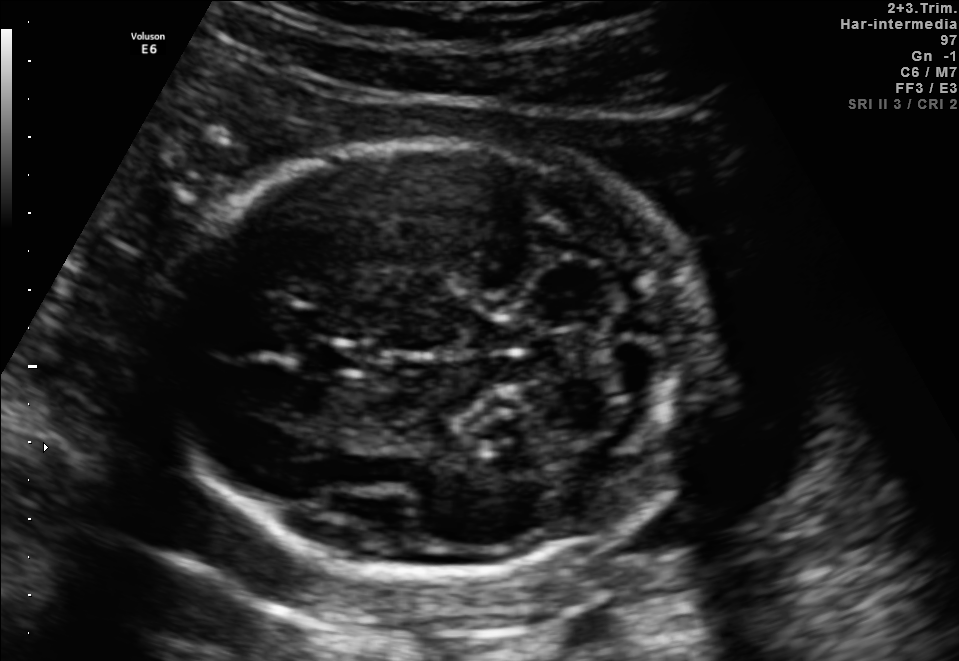
Fetal brain, trans-cerebellum plane. Give [x1,y1,x2,y2] bounding boxes for each visible structure among: fetal head, CSP, LV.

Head: [163,141,712,570]
CSP: [304,337,361,377]